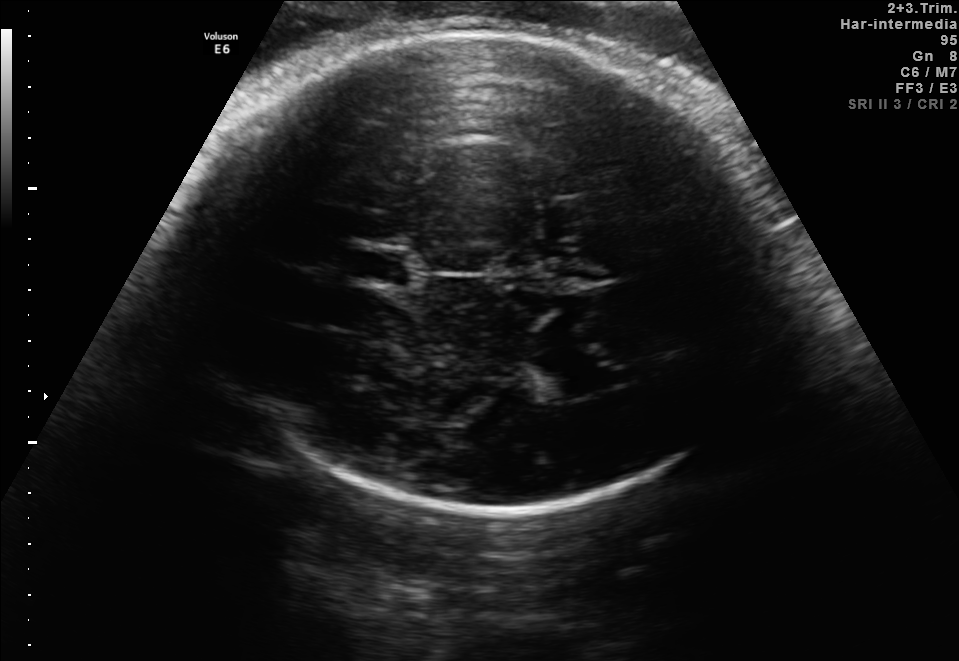
Fetal brain, trans-thalamic plane. Locate the lateral ventricle.

Lateral ventricle: [525,343,605,407]